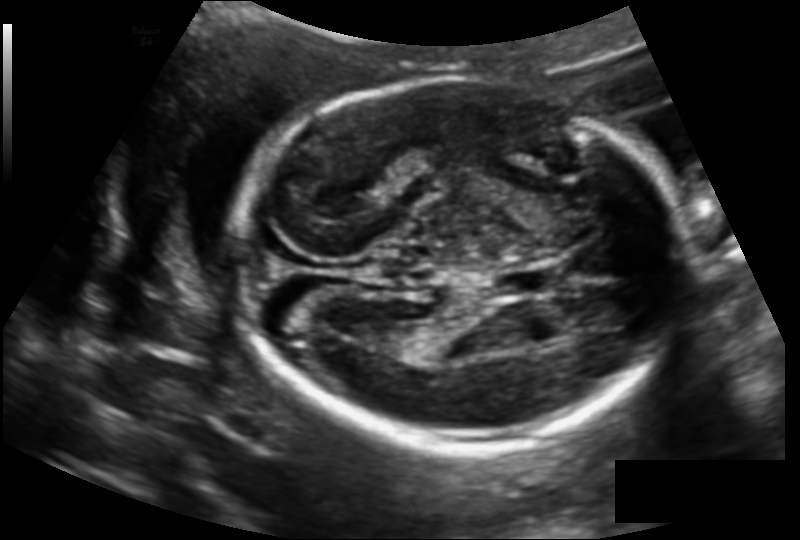
Estimate the fetal head circumference from this 2D ultrasound. Image width: 116.1 mm.

Head circumference: 189.8 mm.